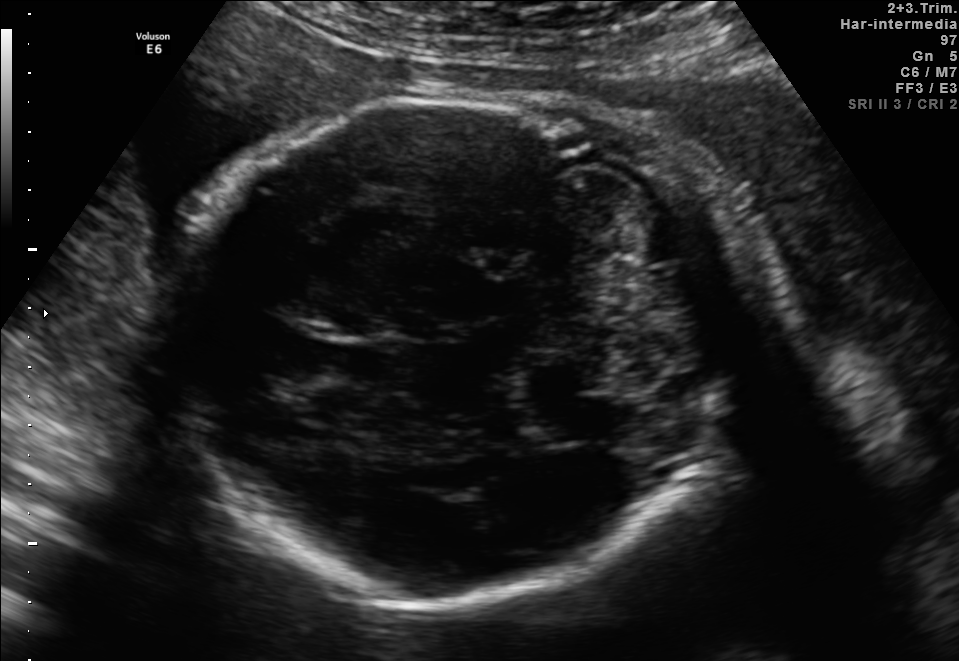
Classify this ultrasound image as one of these — fetal abdomen, fetal brain, fetal femur, fetal thorax, maternal cervix, or other. If it's fetal brain and one of the three standard brain planes (trans-thalamic, trans-cerebellum, trans-ventricular), name which.

Fetal brain (trans-cerebellum plane)